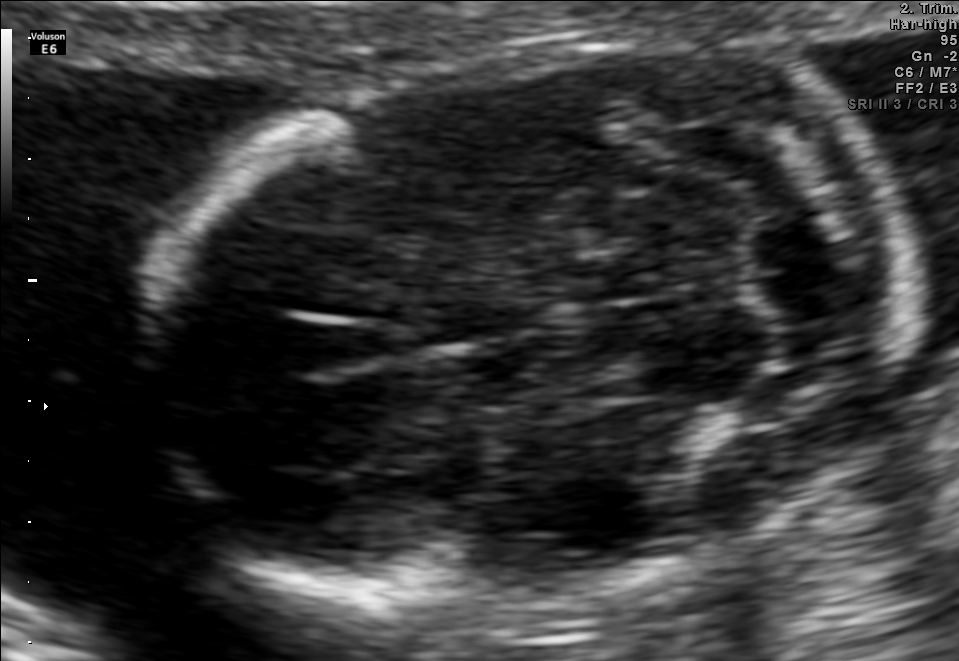
In this fetal brain, trans-cerebellum plane, give bounding boxes for the head outline, cavum septum pellucidum (CSP), and lateral ventricle (LV), where visible.

Head: [147,37,908,608]